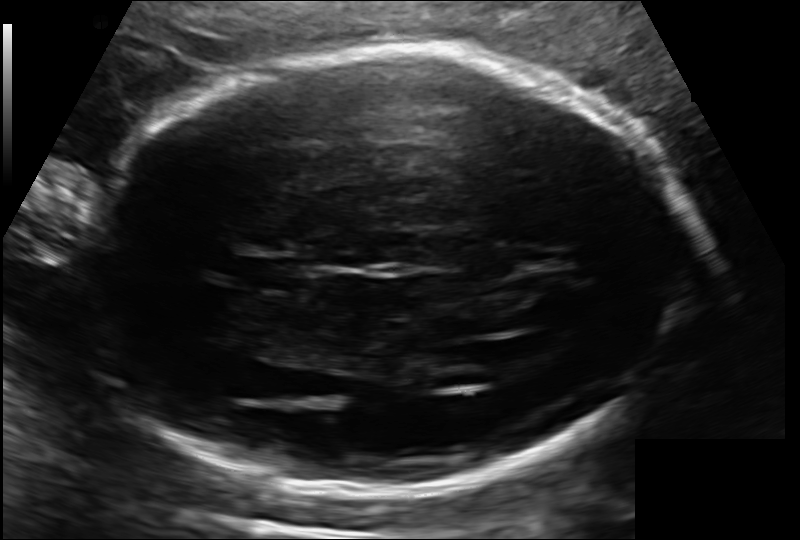
Fetal head ultrasound. Image width: 114.4 mm. Where is the fetal head?

Head bounding box: [79,48,694,495]